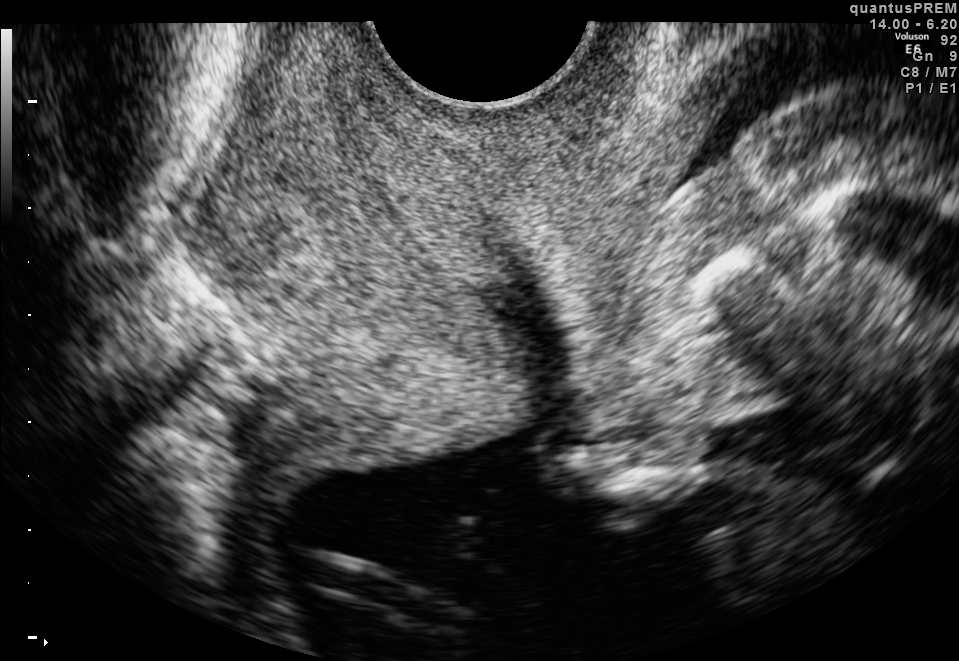
Which standard ultrasound plane is shown: fetal abdomen, fetal brain, fetal femur, fetal thorax, maternal cervix, or other? If it's fetal brain and one of the three standard brain planes (trans-thalamic, trans-cerebellum, trans-ventricular), name which.

Maternal cervix